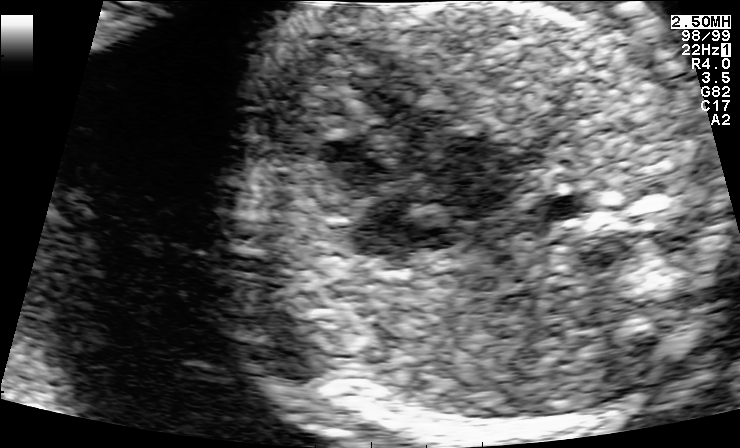
This is a 2D ultrasound frame. Does it show fetal abdomen, fetal brain, fetal femur, fetal thorax, maternal cervix, or other? If it's fetal brain and one of the three standard brain planes (trans-thalamic, trans-cerebellum, trans-ventricular), name which.

Fetal thorax